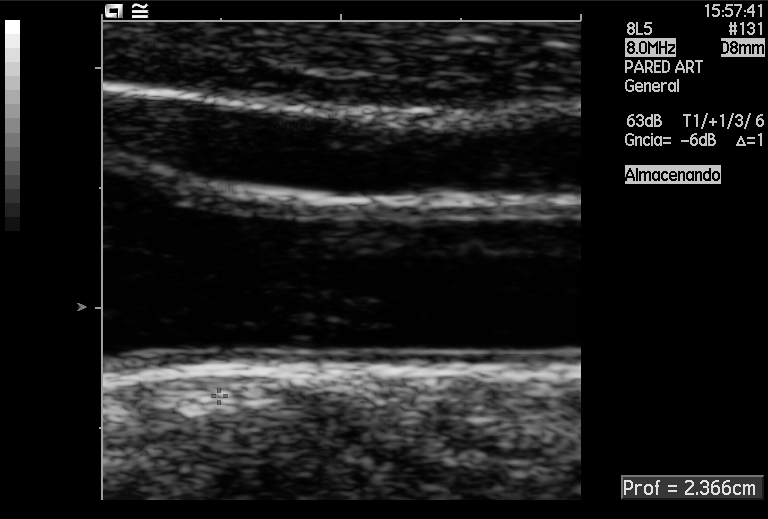
This is a 2D ultrasound frame. Does it show fetal abdomen, fetal brain, fetal femur, fetal thorax, maternal cervix, or other? If it's fetal brain and one of the three standard brain planes (trans-thalamic, trans-cerebellum, trans-ventricular), name which.

Other